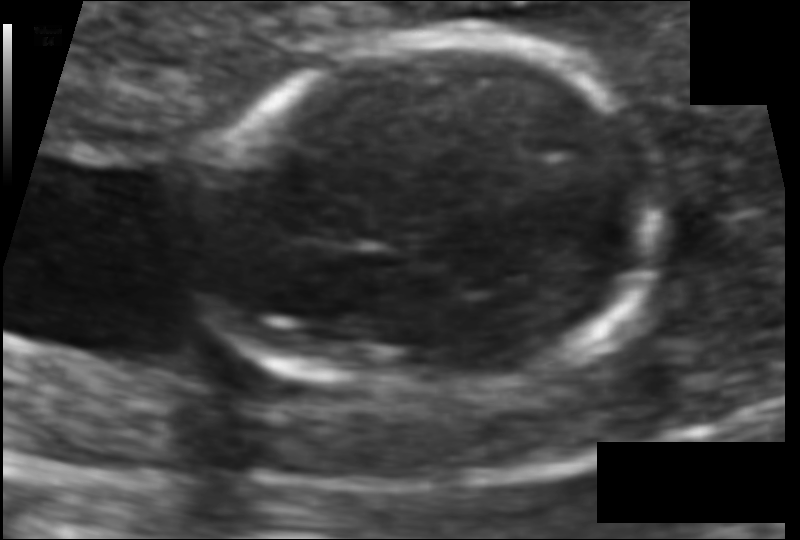
Measure the fetal head circumference shown in this ultrasound image. Image width: 62.9 mm.

Head circumference: 104.9 mm.